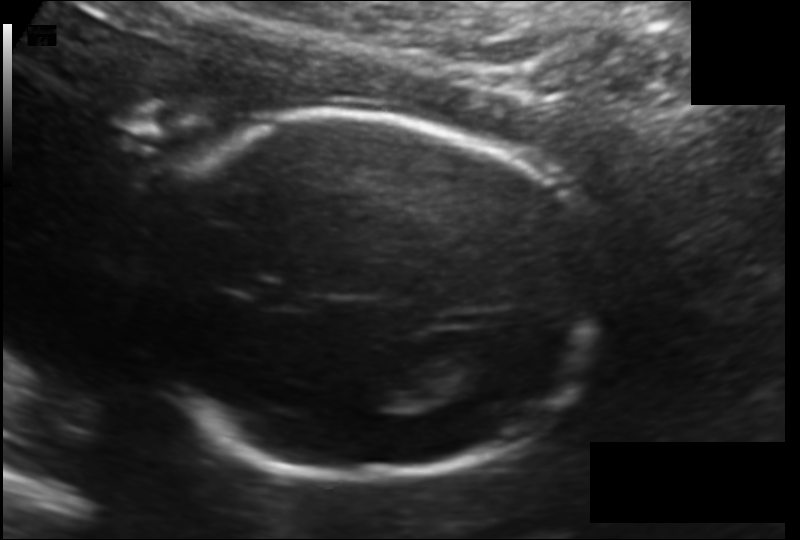
Measure the fetal head circumference shown in this ultrasound image. Image width: 107.8 mm.

Head circumference: 181.5 mm.